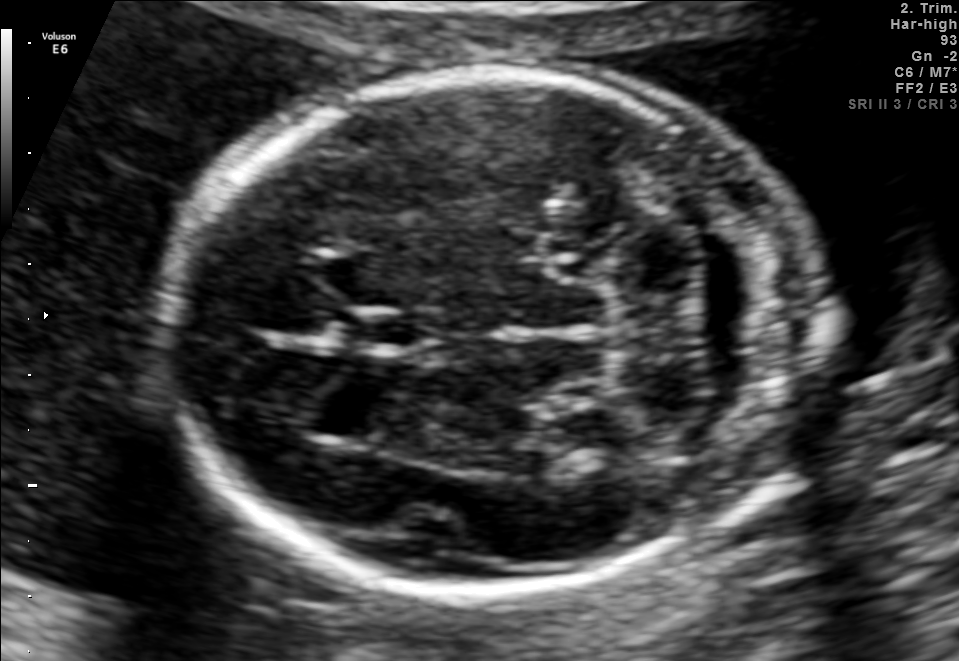
Fetal brain, trans-cerebellum plane. Where is the fetal head?

Head bounding box: [167,74,818,595]